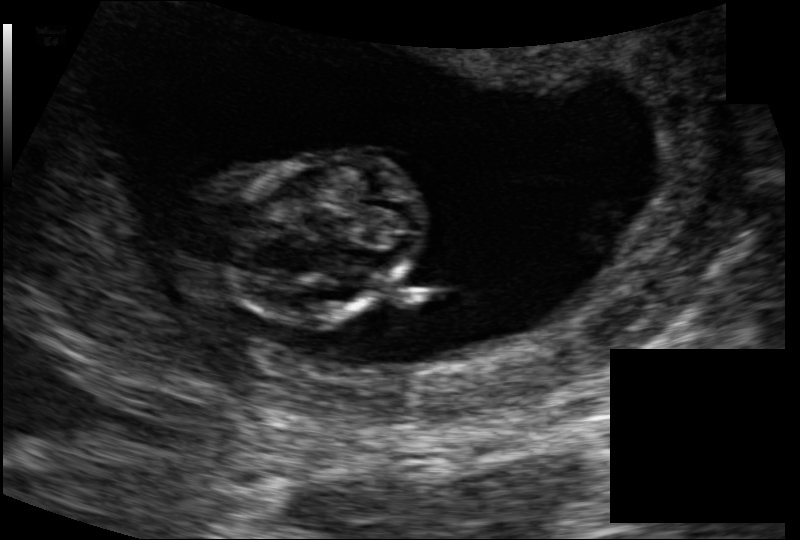
From this fetal ultrasound, estimate the head circumference (image width 92.7 mm).

Head circumference: 69.8 mm.